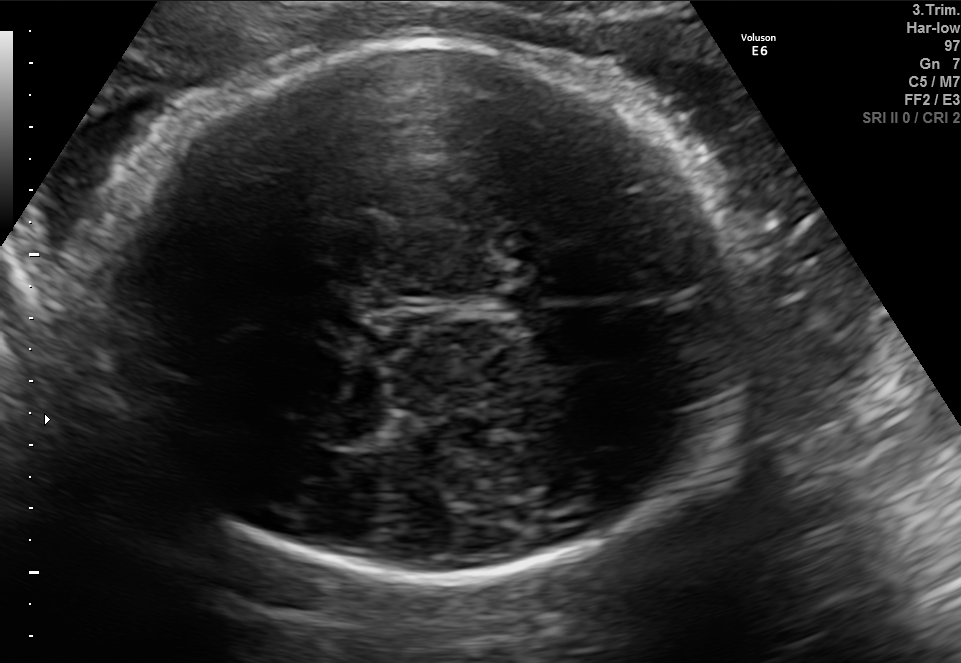
Identify the standard plane in this ultrasound image: fetal abdomen, fetal brain, fetal femur, fetal thorax, maternal cervix, or other. If it's fetal brain and one of the three standard brain planes (trans-thalamic, trans-cerebellum, trans-ventricular), name which.

Fetal brain (trans-thalamic plane)